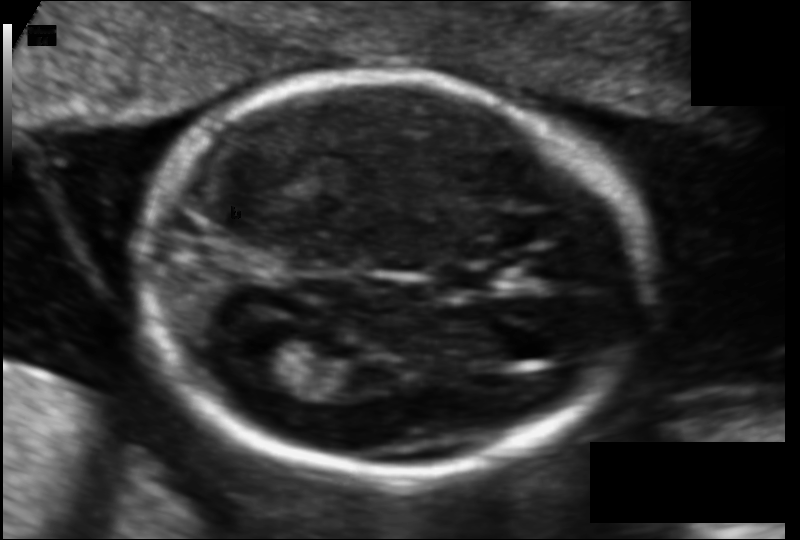
Estimate the fetal head circumference from this 2D ultrasound.

Head circumference: 150.5 mm (image width 83.2 mm).